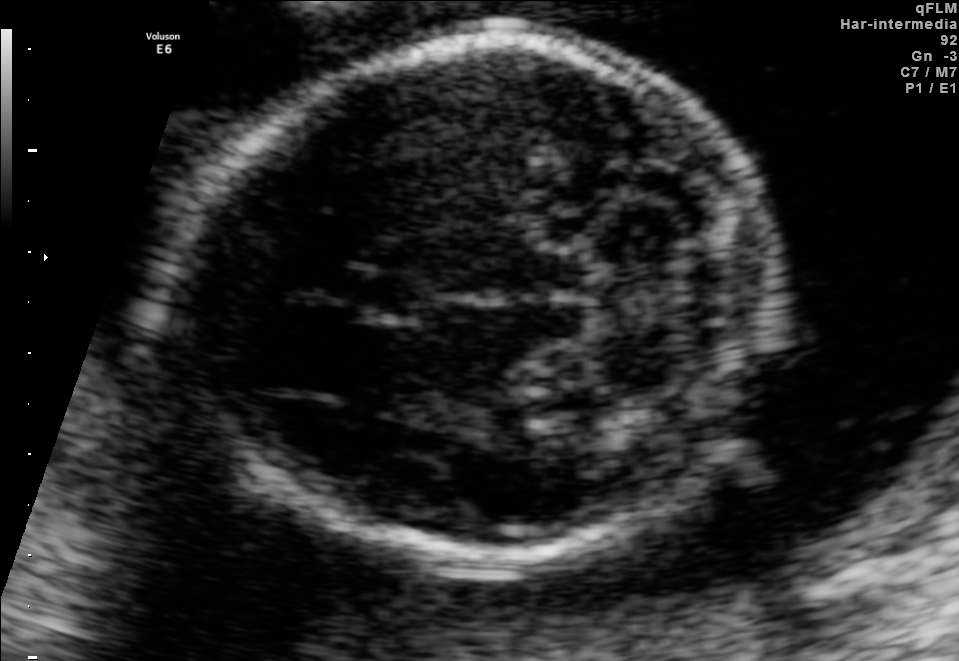
Which standard ultrasound plane is shown: fetal abdomen, fetal brain, fetal femur, fetal thorax, maternal cervix, or other? If it's fetal brain and one of the three standard brain planes (trans-thalamic, trans-cerebellum, trans-ventricular), name which.

Fetal brain (trans-cerebellum plane)